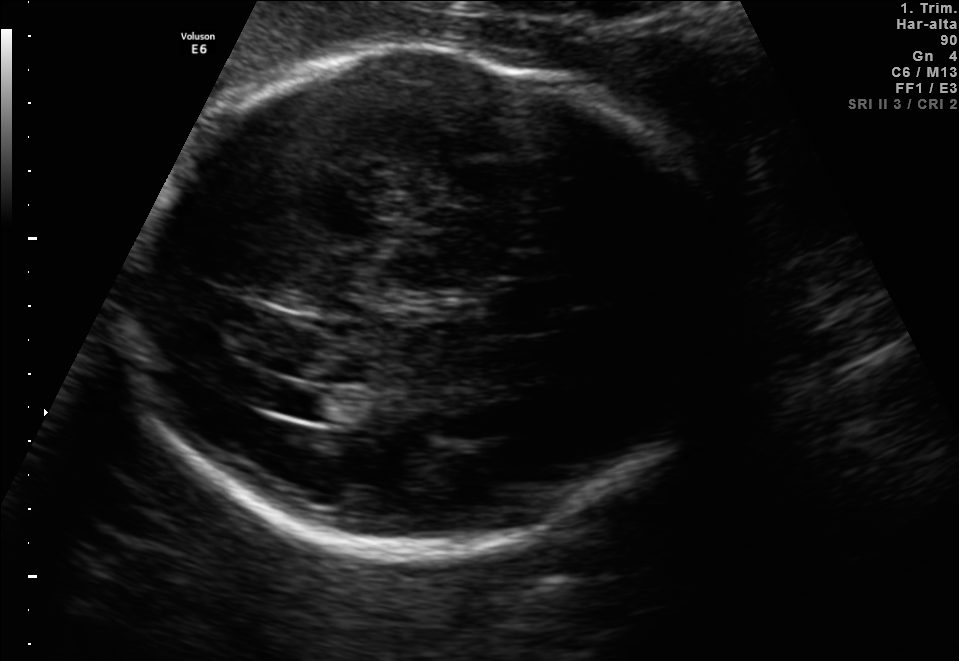
Fetal brain, trans-ventricular plane. Give [x1,y1,x2,y2] bounding boxes for each visible structure among: fetal head, CSP, LV.

Head: [135,44,740,565]
Lateral ventricle: [249,372,326,422]